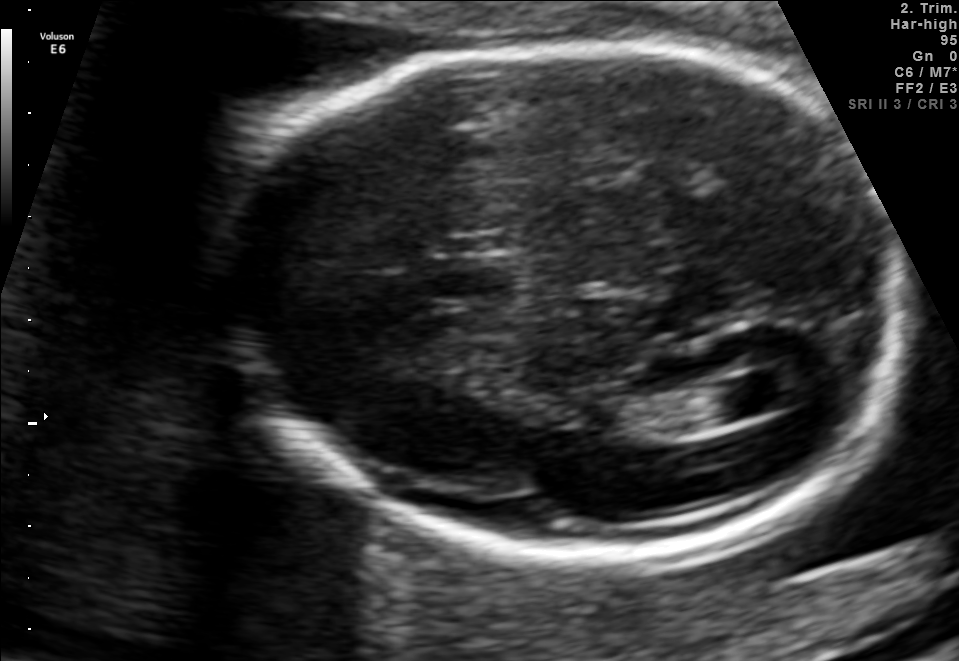
In this fetal brain, trans-ventricular plane, give the bounding box of the fetal head.

[210,40,907,561]